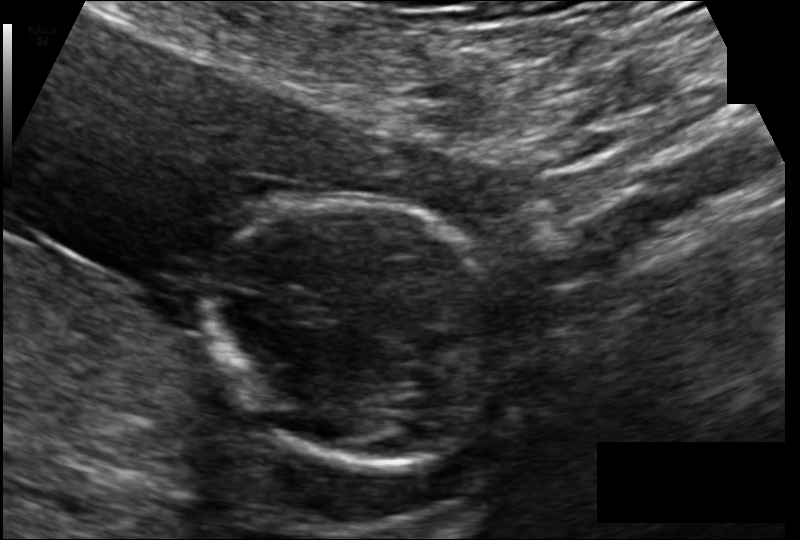
What is the fetal head circumference? Image width is 81.2 mm.

92.4 mm